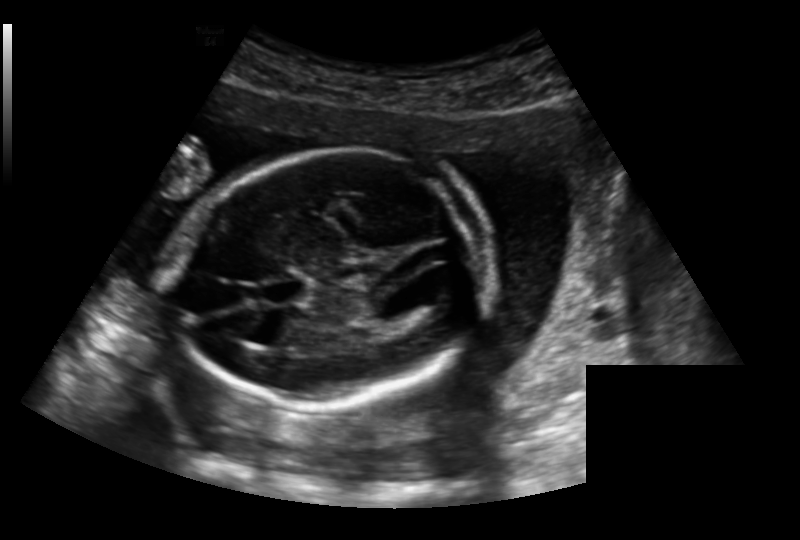
Fetal head ultrasound. Image width: 152.5 mm. Where is the fetal head?

Head bounding box: [177,149,483,404]